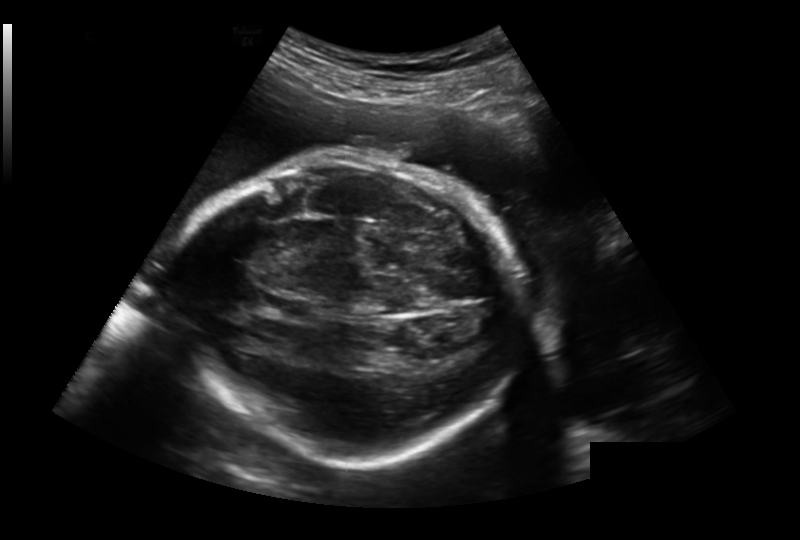
What is the fetal head circumference? Image width is 206.8 mm.

274.2 mm